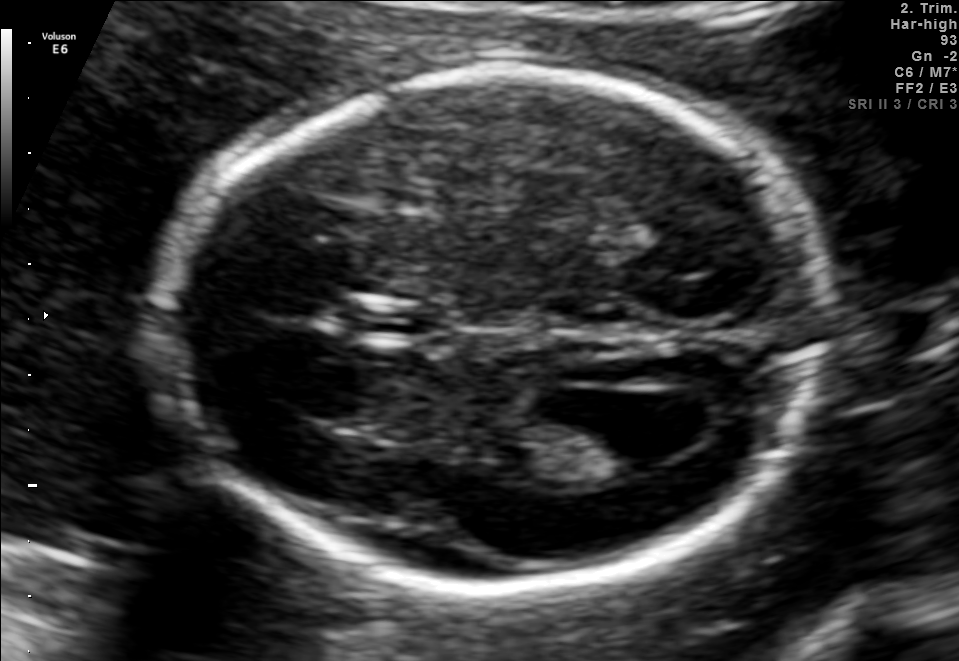
Fetal brain, trans-ventricular plane. Locate the fetal head.

Head: [162,62,845,599]